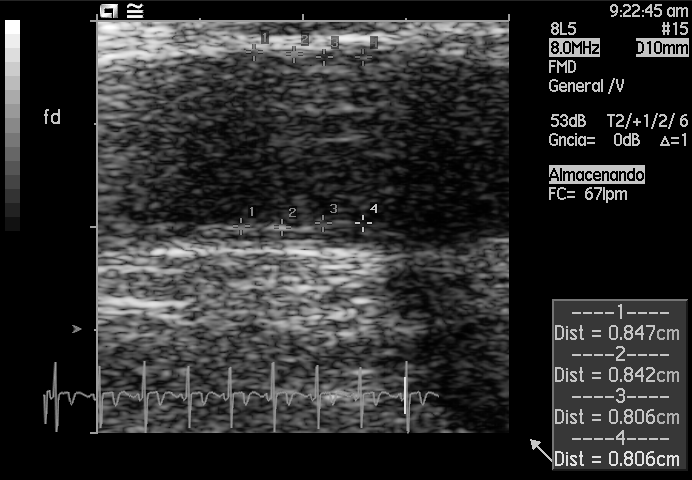
Classify this ultrasound image as one of these — fetal abdomen, fetal brain, fetal femur, fetal thorax, maternal cervix, or other. If it's fetal brain and one of the three standard brain planes (trans-thalamic, trans-cerebellum, trans-ventricular), name which.

Other